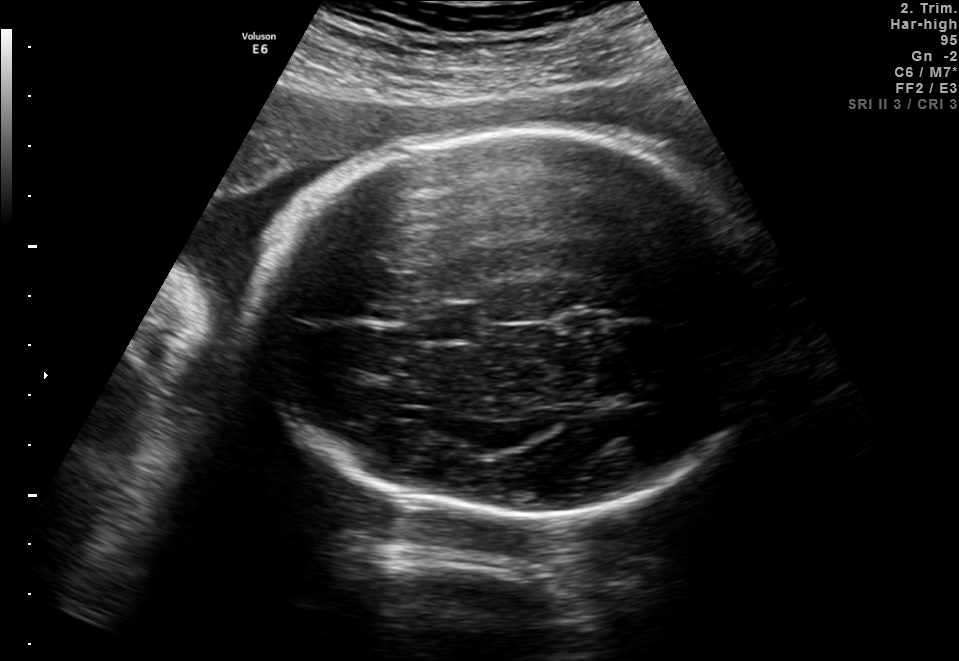
Fetal brain, trans-thalamic plane. Locate the fetal head.

Head: [252,128,775,517]